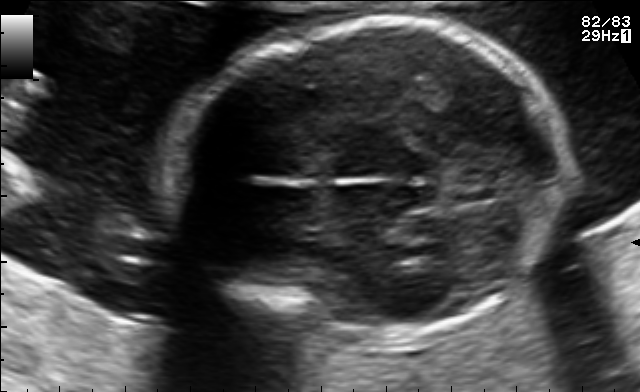
Fetal brain, trans-thalamic plane. Locate the fetal head and, if visible, the cavum septum pellucidum (CSP) and lateral ventricle (LV). Give bounding boxes as [x1,y1,x2,y2].

Head: [174,20,567,346]